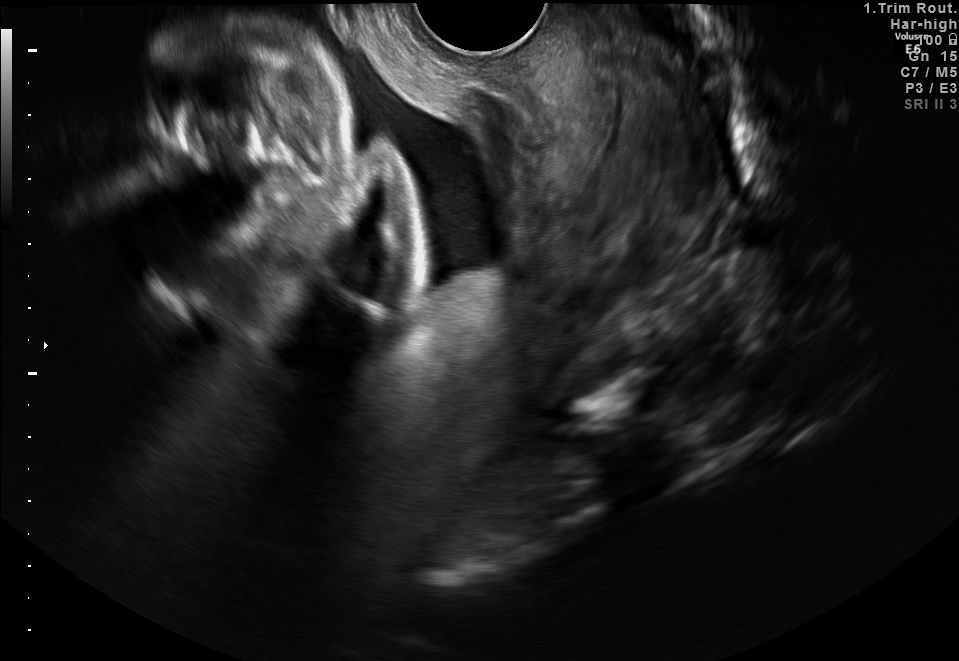
Which standard ultrasound plane is shown: fetal abdomen, fetal brain, fetal femur, fetal thorax, maternal cervix, or other? If it's fetal brain and one of the three standard brain planes (trans-thalamic, trans-cerebellum, trans-ventricular), name which.

Maternal cervix